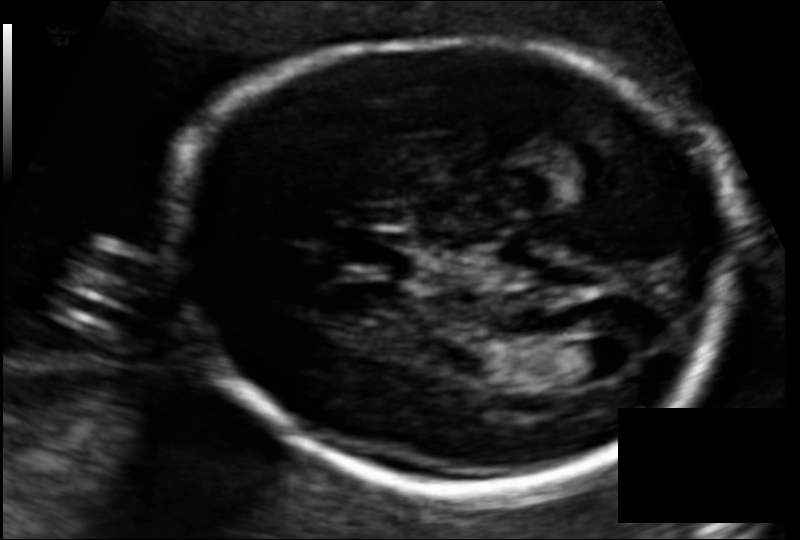
Fetal head ultrasound. Image width: 86.4 mm. Where is the lateral ventricle?

Lateral ventricle bounding box: [551,337,623,388]